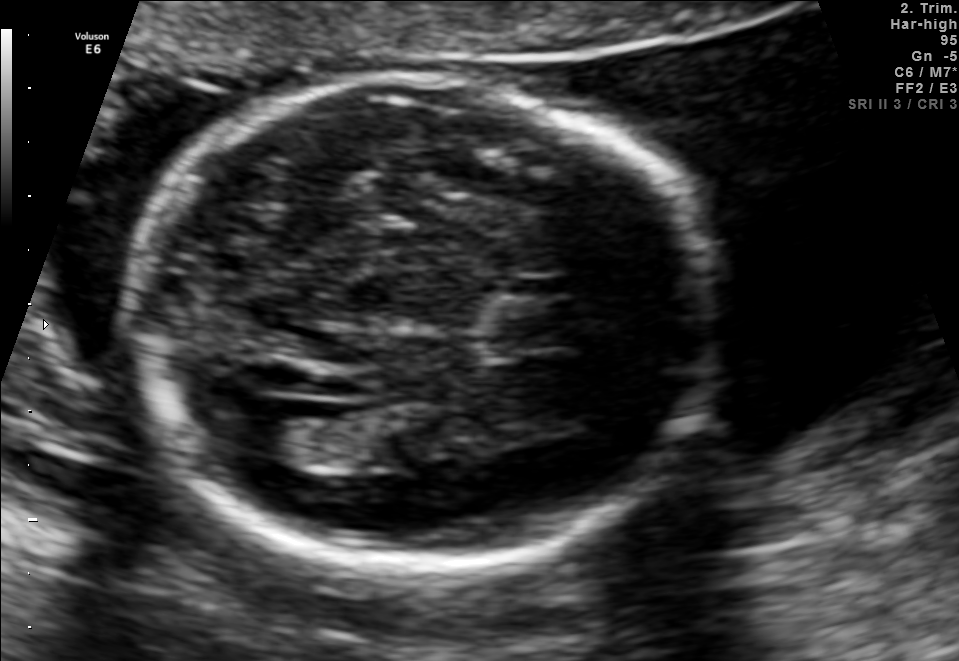
Fetal brain, trans-ventricular plane. Where is the fetal head?

Head bounding box: [112,66,737,575]